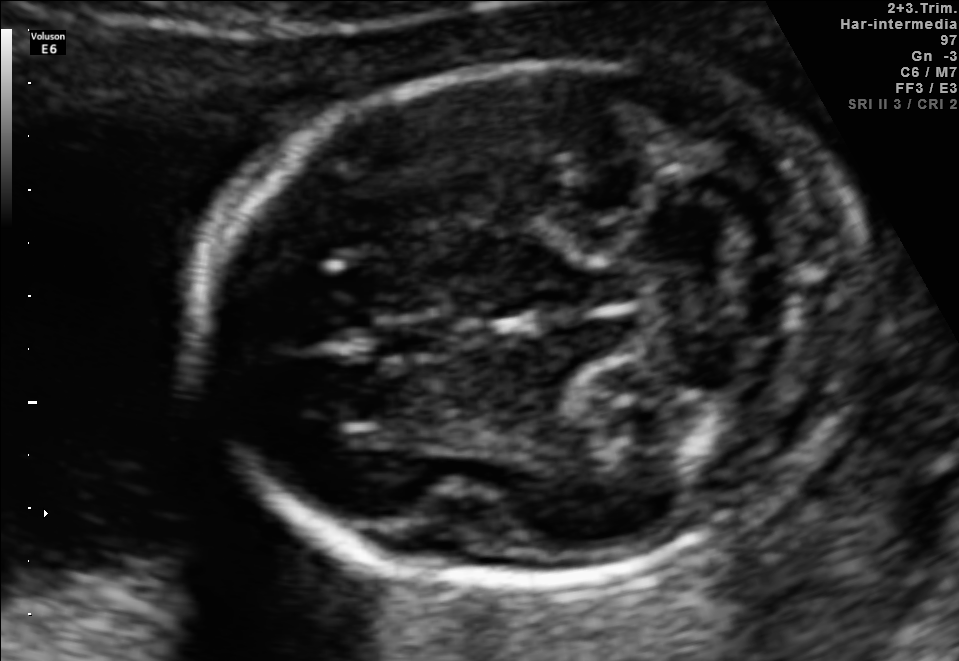
Fetal brain, trans-cerebellum plane. Locate the fetal head and, if visible, the cavum septum pellucidum (CSP) and lateral ventricle (LV). Give bounding boxes as [x1,y1,x2,y2].

Head: [201,59,868,584]
CSP: [372,310,451,363]